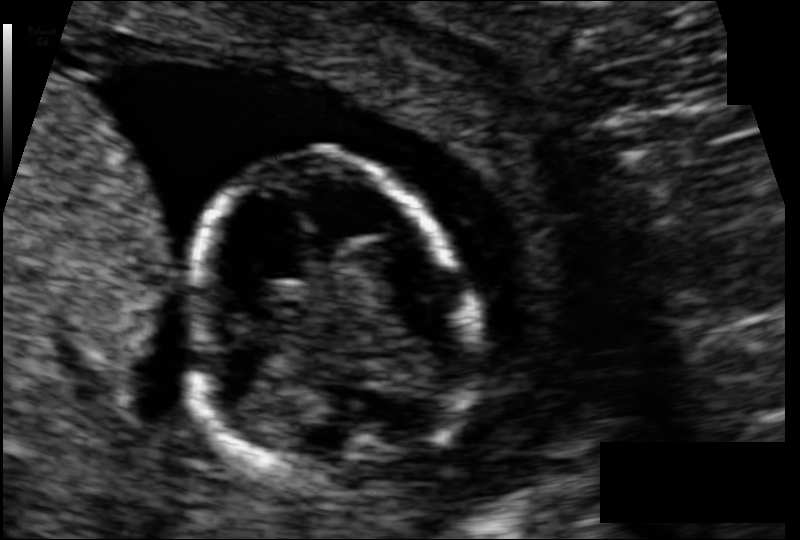
Fetal head ultrasound. Image width: 60.7 mm. Where is the fetal head?

Head bounding box: [192,154,466,487]